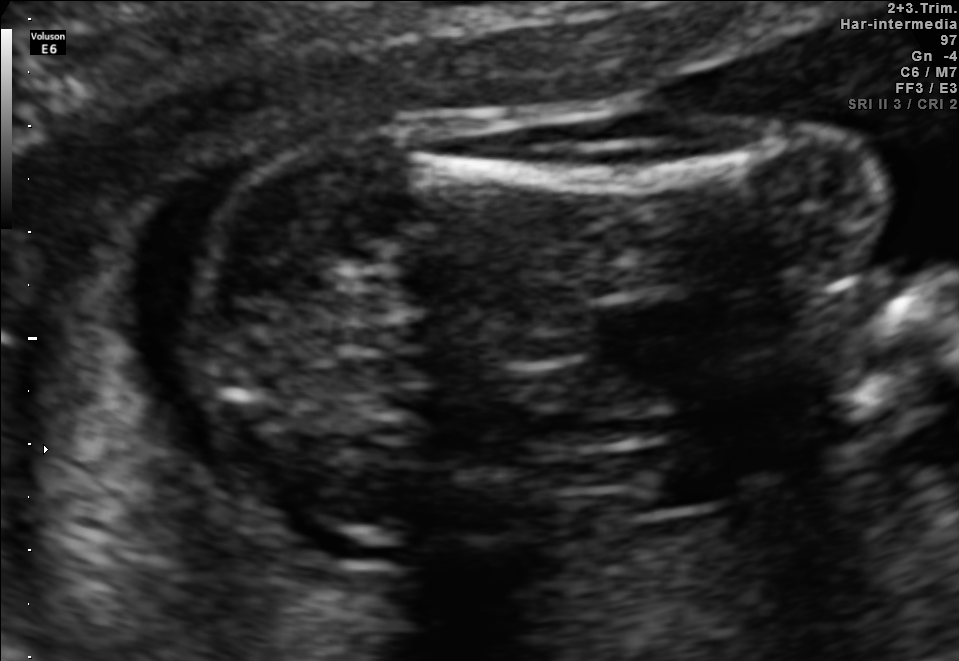
Identify the standard plane in this ultrasound image: fetal abdomen, fetal brain, fetal femur, fetal thorax, maternal cervix, or other. If it's fetal brain and one of the three standard brain planes (trans-thalamic, trans-cerebellum, trans-ventricular), name which.

Fetal femur